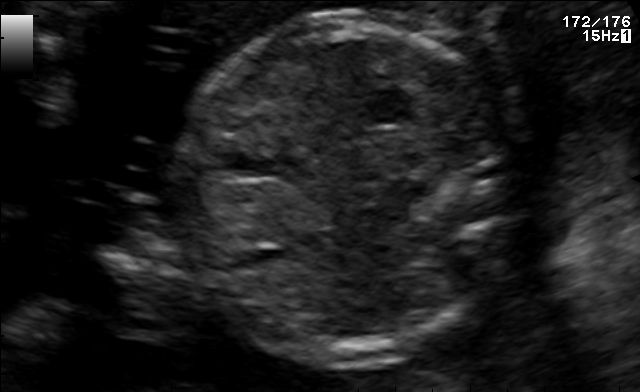
This is a 2D ultrasound frame. Does it show fetal abdomen, fetal brain, fetal femur, fetal thorax, maternal cervix, or other? If it's fetal brain and one of the three standard brain planes (trans-thalamic, trans-cerebellum, trans-ventricular), name which.

Fetal abdomen